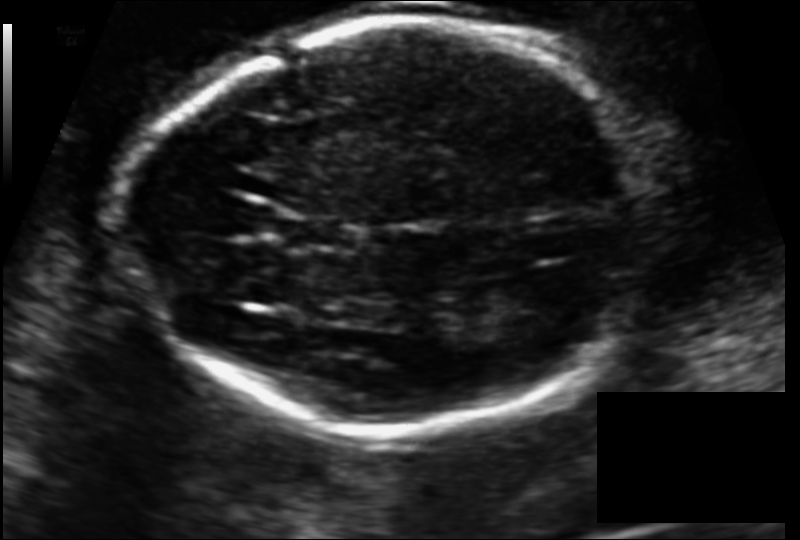
What is the fetal head circumference? Image width is 98.9 mm.

189.1 mm